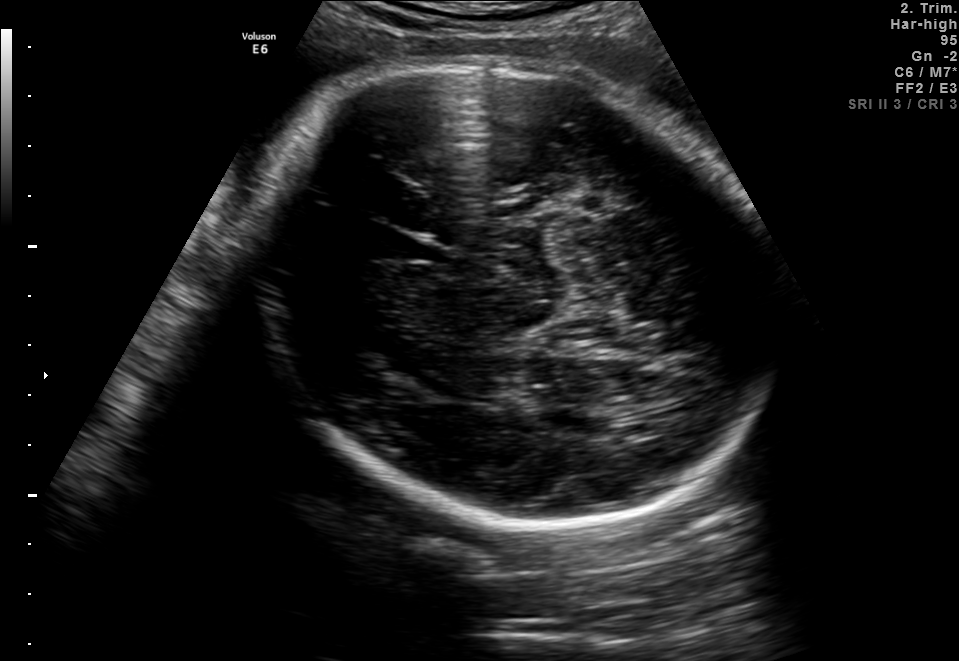
Fetal brain, trans-thalamic plane. Give [x1,y1,x2,y2] bounding boxes for each visible structure among: fetal head, CSP, LV.

Head: [240,57,771,530]